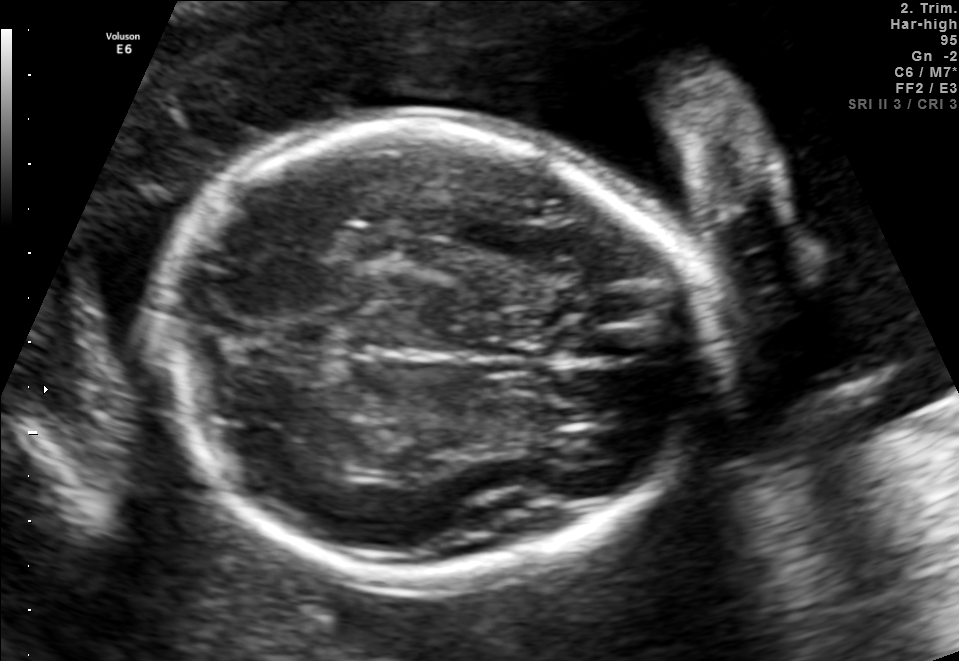
In this fetal brain, trans-thalamic plane, give the bounding box of the fetal head.

[165,120,714,587]